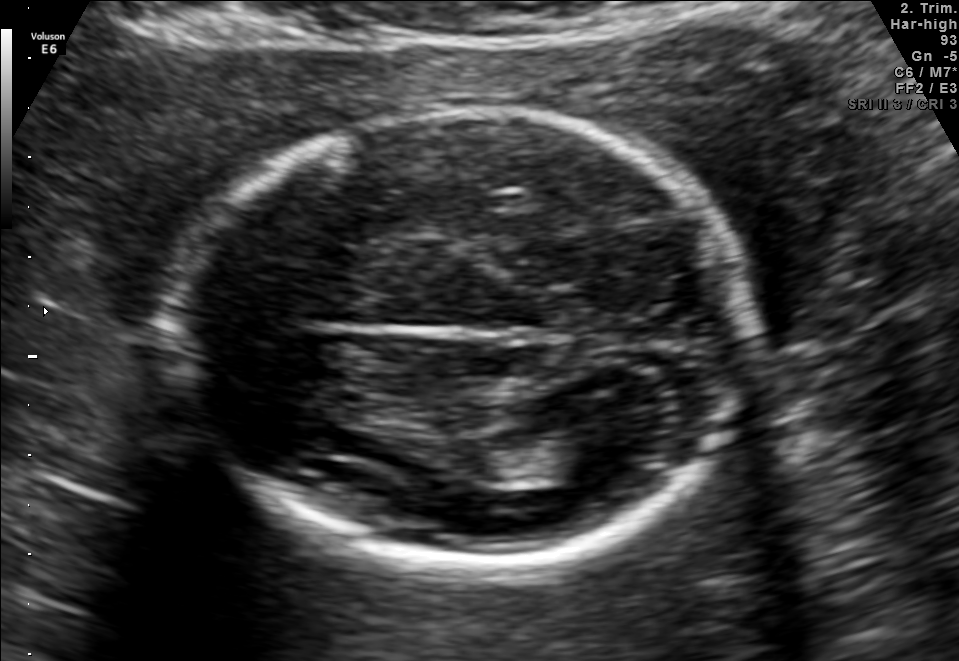
Fetal brain, trans-thalamic plane. Where is the fetal head?

Head bounding box: [171,107,752,564]